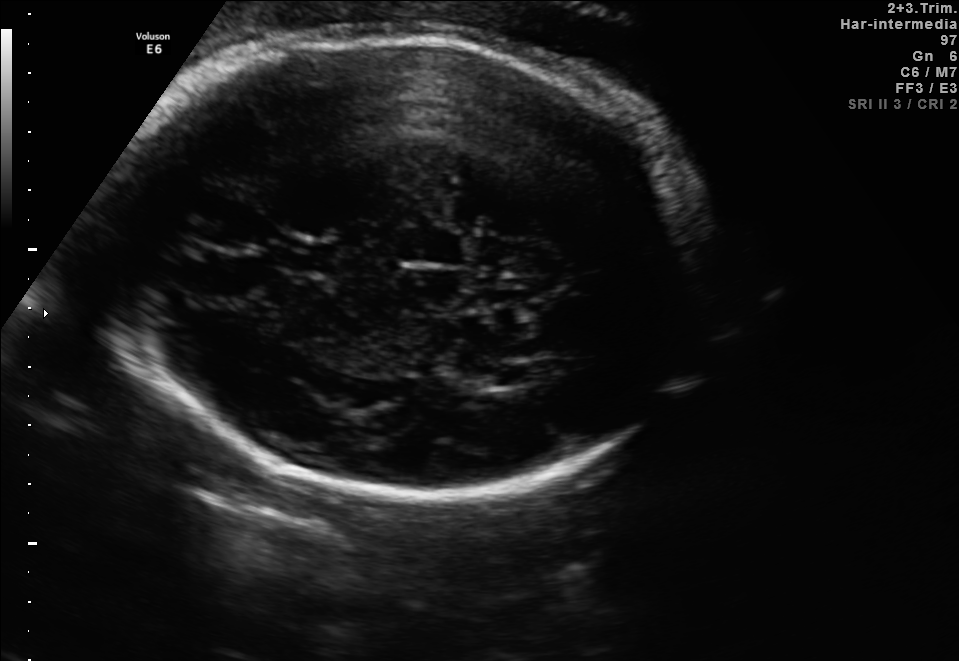
Fetal brain, trans-ventricular plane. Where is the cavum septum pellucidum?

CSP bounding box: [274,239,338,274]